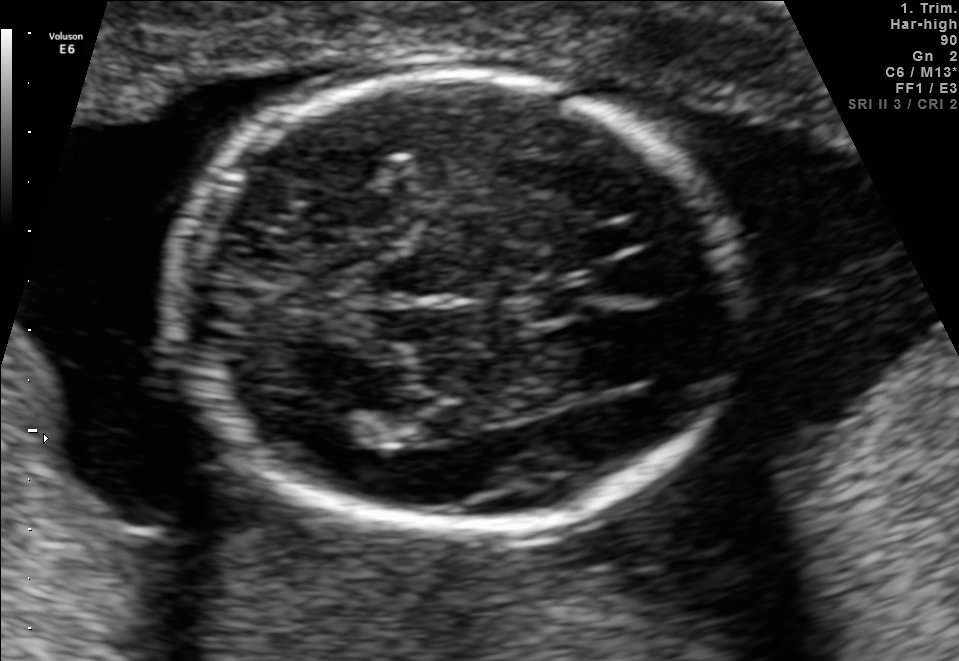
Fetal brain, trans-thalamic plane. Where is the lateral ventricle?

Lateral ventricle bounding box: [312,409,395,447]